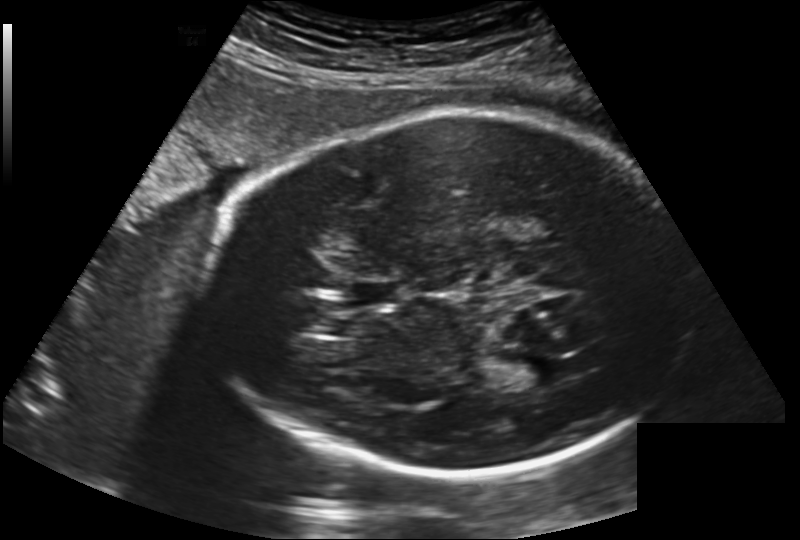
Fetal head ultrasound. Image width: 161.7 mm. Where is the lateral ventricle?

Lateral ventricle bounding box: [503,355,559,391]